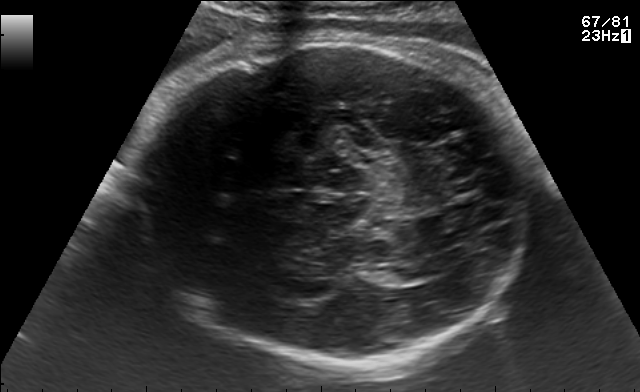
Fetal brain, trans-thalamic plane. Where is the fetal head?

Head bounding box: [129,37,531,369]